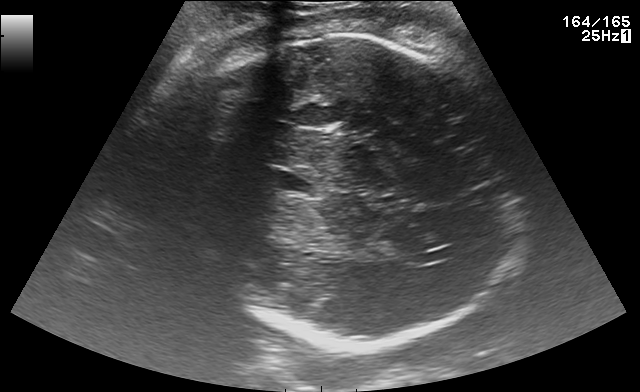
In this fetal brain, trans-thalamic plane, give the bounding box of the lateral ventricle.

[413,243,456,269]